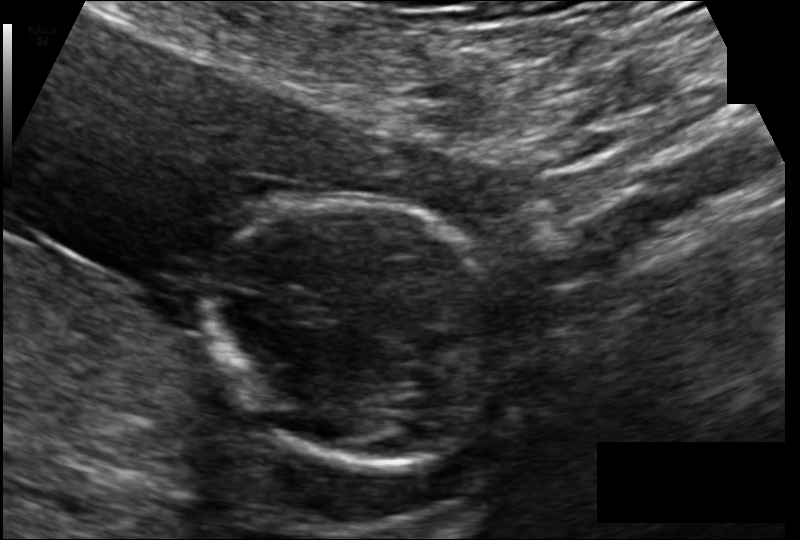
From this fetal ultrasound, estimate the head circumference (image width 81.2 mm).

Head circumference: 92.4 mm.